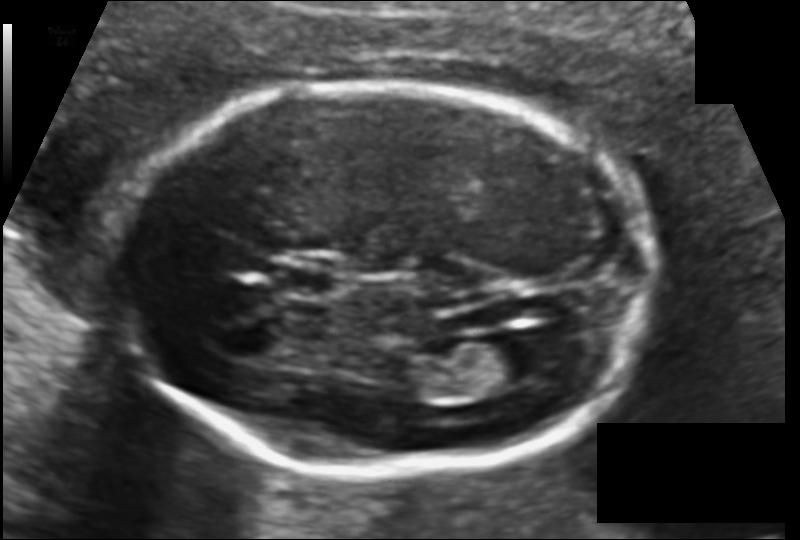
Fetal head ultrasound. Image width: 90.6 mm. Locate the lateral ventricle.

Lateral ventricle: [476,330,562,389]